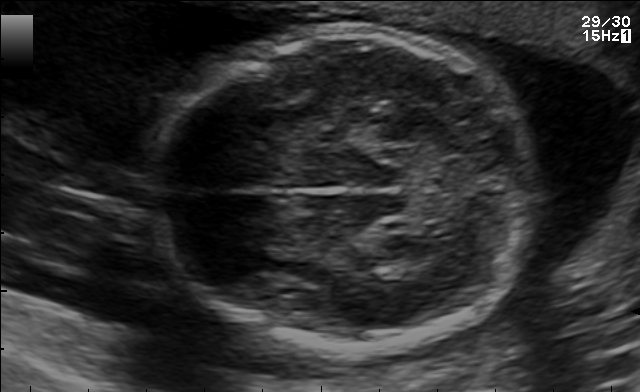
Fetal brain, trans-thalamic plane. Where is the fetal head?

Head bounding box: [151,31,538,350]